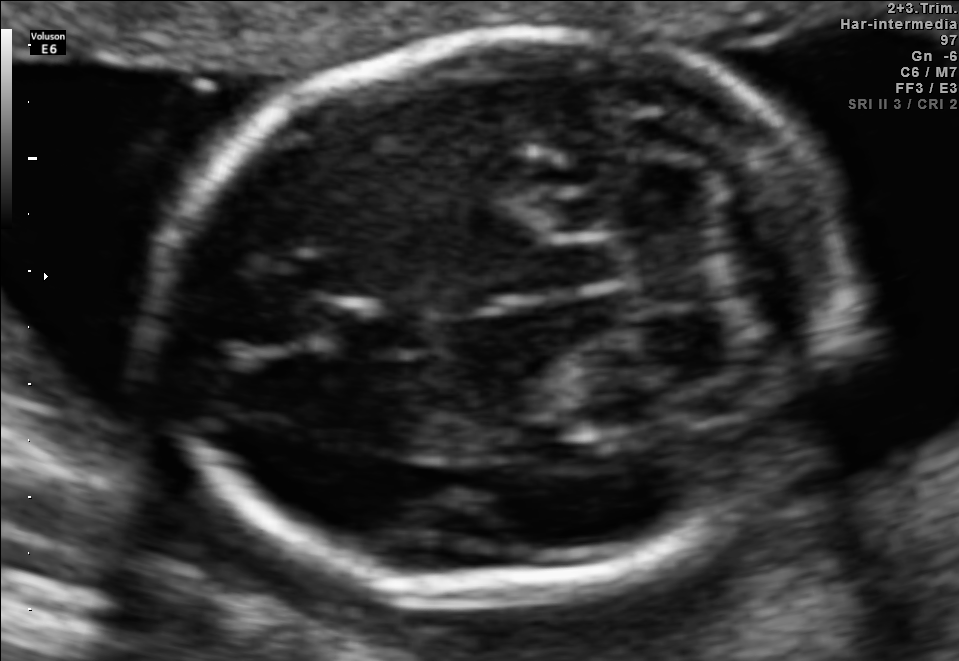
In this fetal brain, trans-cerebellum plane, give bounding boxes for the head outline, cavum septum pellucidum (CSP), and lateral ventricle (LV), where visible.

Head: [161,28,846,597]
CSP: [325,306,430,356]